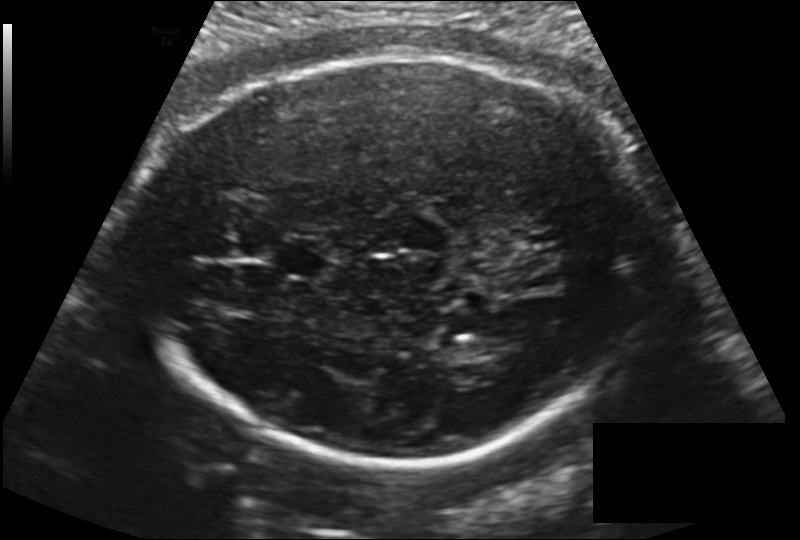
Fetal head ultrasound. Image width: 144.8 mm. Give [x1,y1,x2,y2] bounding boxes for each visible structure among: fetal head, CSP, LV.

Head: [134,58,657,464]
CSP: [274,237,336,279]